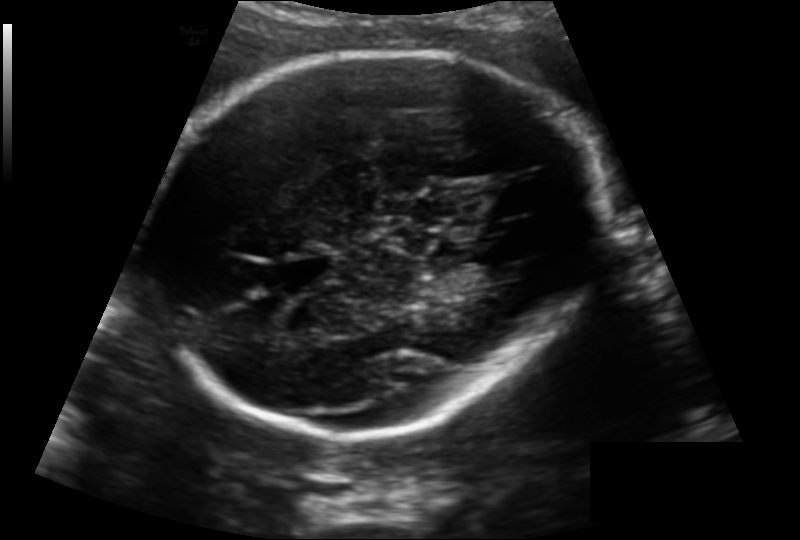
Fetal head ultrasound. Image width: 130.3 mm. Locate the fetal head.

Head: [147,47,596,435]